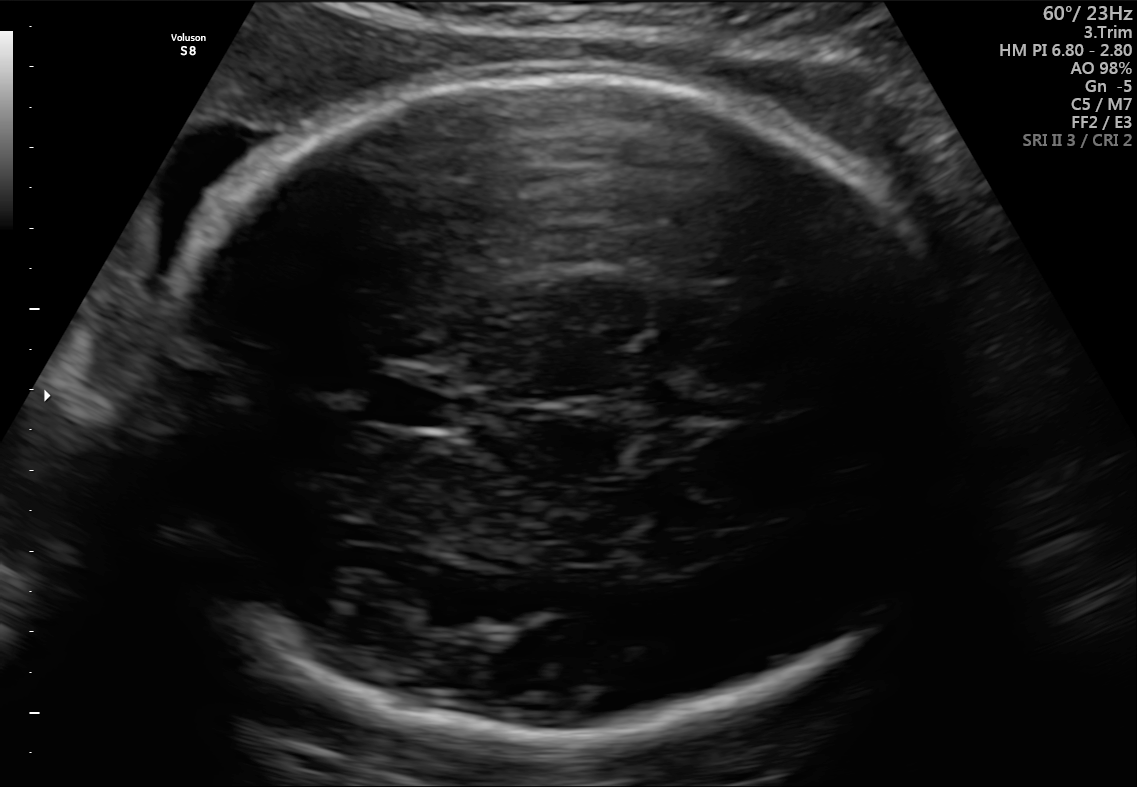
Fetal brain, trans-thalamic plane. Give [x1,y1,x2,y2] bounding boxes for each visible structure among: fetal head, CSP, LV.

Head: [159,75,964,743]
CSP: [366,376,457,431]